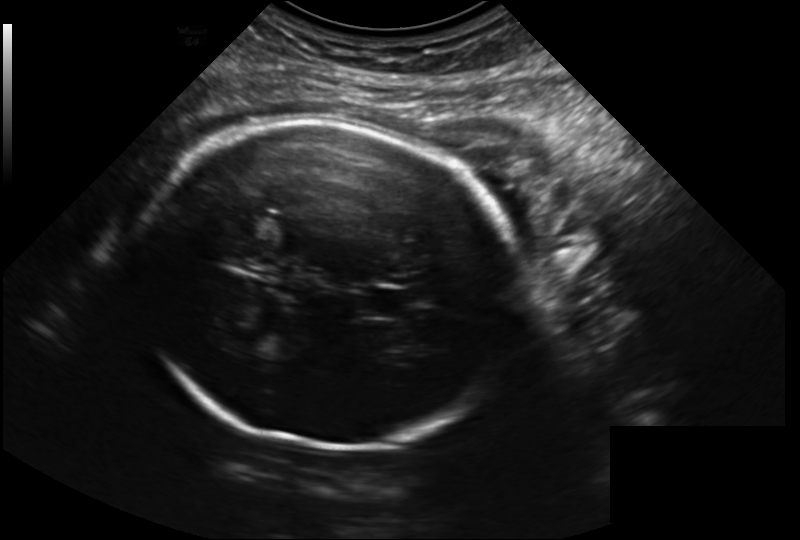
Fetal head ultrasound. Image width: 178.0 mm. Where is the cavum septum pellucidum?

CSP bounding box: [359,285,417,322]